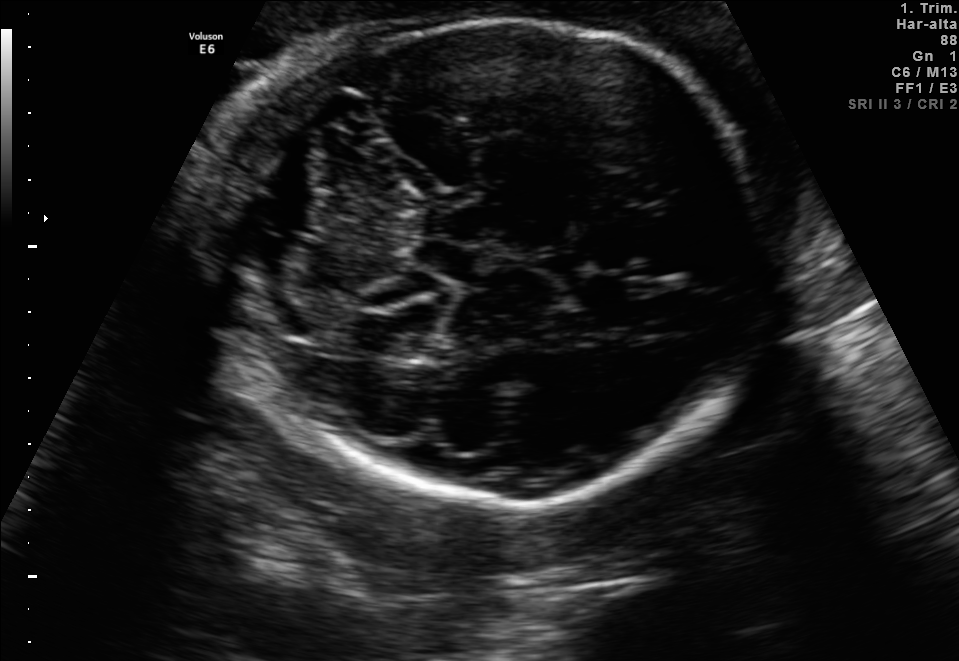
Fetal brain, trans-cerebellum plane. Locate the fetal head and, if visible, the cavum septum pellucidum (CSP) and lateral ventricle (LV). Give bounding boxes as [x1,y1,x2,y2].

Head: [214,18,769,507]